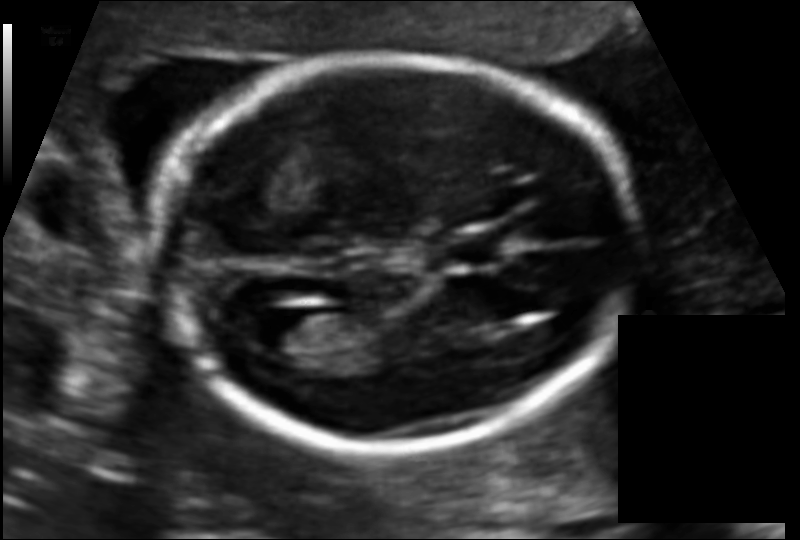
What is the fetal head circumference? Image width is 87.1 mm.

157.7 mm